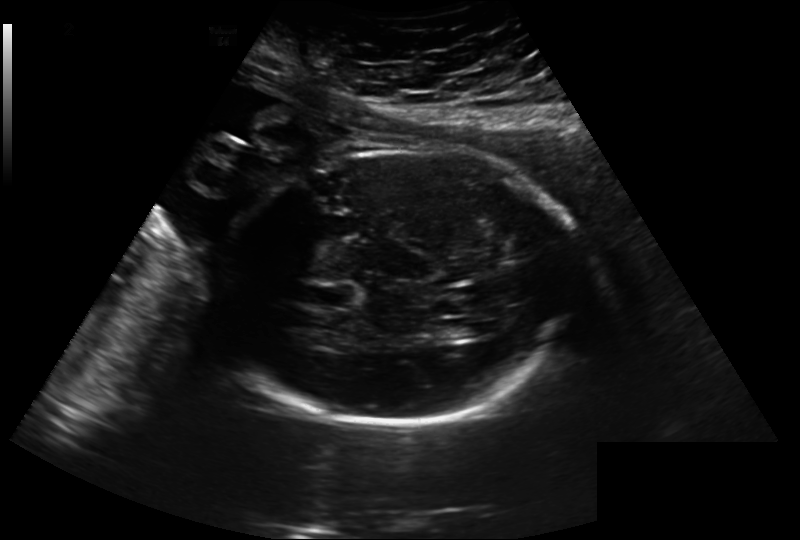
Fetal head ultrasound. Image width: 208.3 mm. Locate the fetal head.

Head: [215,150,576,423]